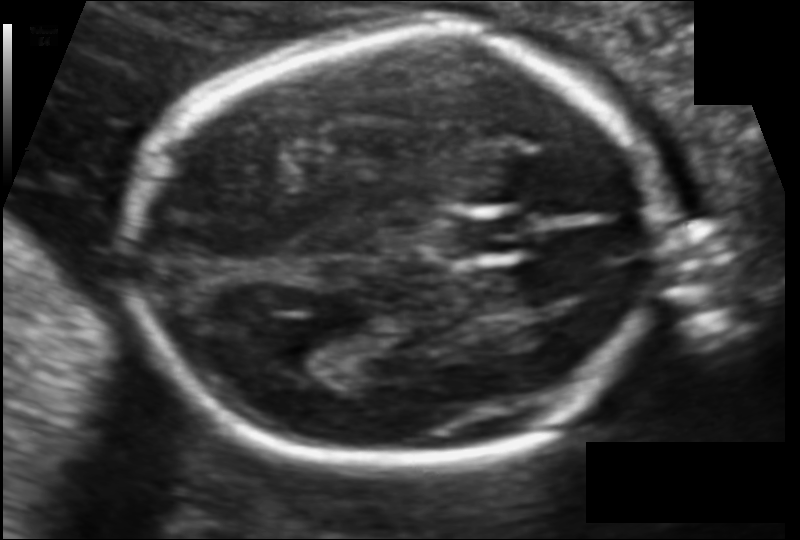
In this fetal head ultrasound, give bounding boxes for the head outline, cavum septum pellucidum (CSP), and lateral ventricle (LV), where visible. Image width: 84.9 mm.

Head: [132,37,670,467]
CSP: [451,212,527,260]
Lateral ventricle: [266,319,349,367]